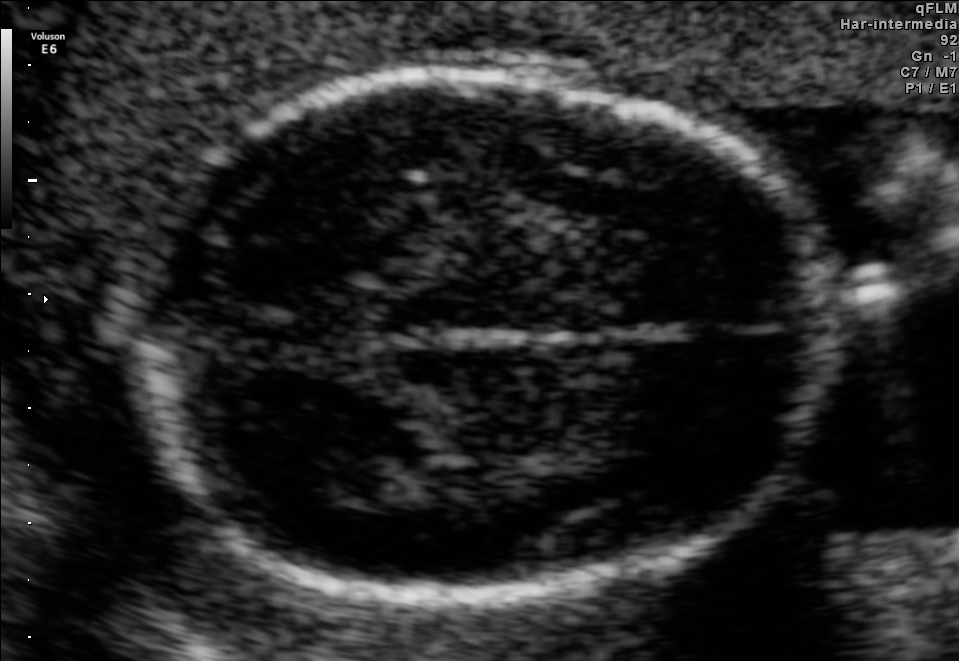
Fetal brain, trans-thalamic plane. Give [x1,y1,x2,y2] bounding boxes for each visible structure among: fetal head, CSP, LV.

Head: [165,70,822,591]